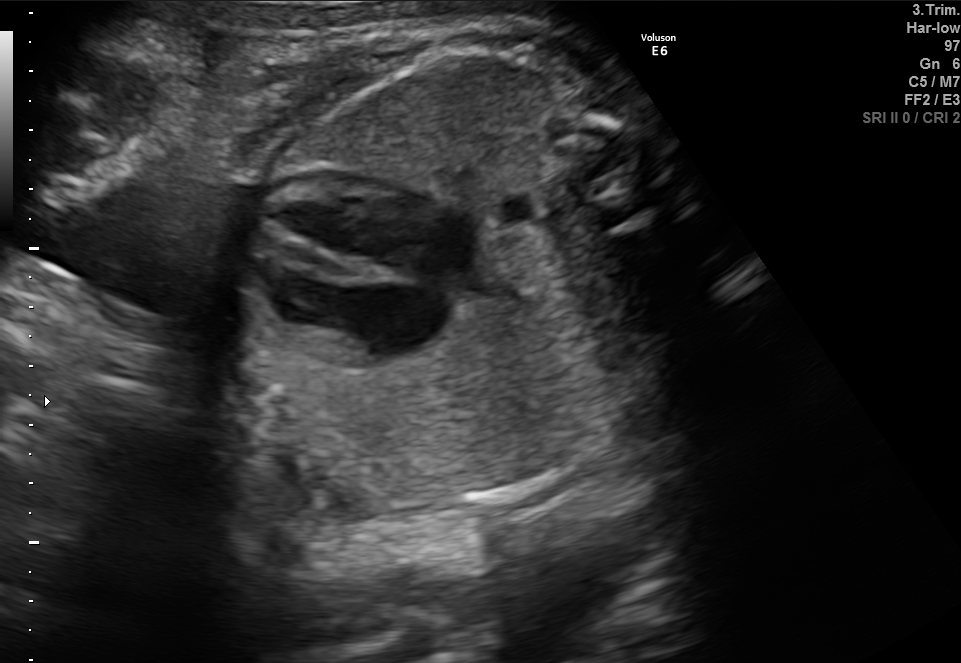
This is a 2D ultrasound frame. Does it show fetal abdomen, fetal brain, fetal femur, fetal thorax, maternal cervix, or other? If it's fetal brain and one of the three standard brain planes (trans-thalamic, trans-cerebellum, trans-ventricular), name which.

Fetal thorax